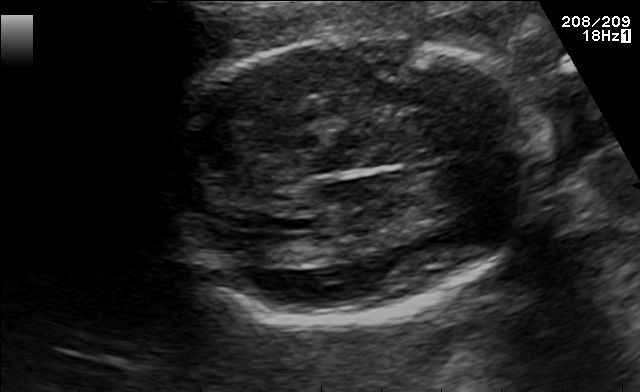
Fetal brain, trans-thalamic plane. Where is the fetal head?

Head bounding box: [163,34,545,317]